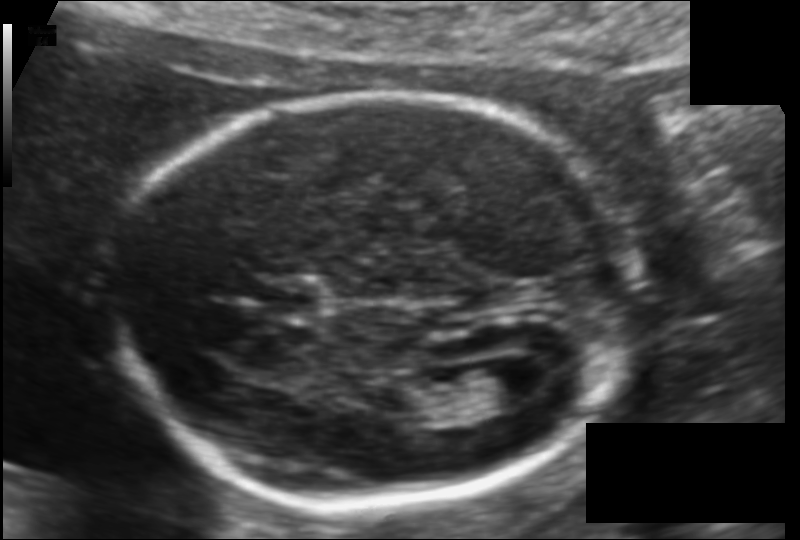
Estimate the fetal head circumference from this 2D ultrasound. Image width: 92.0 mm.

Head circumference: 173.2 mm.